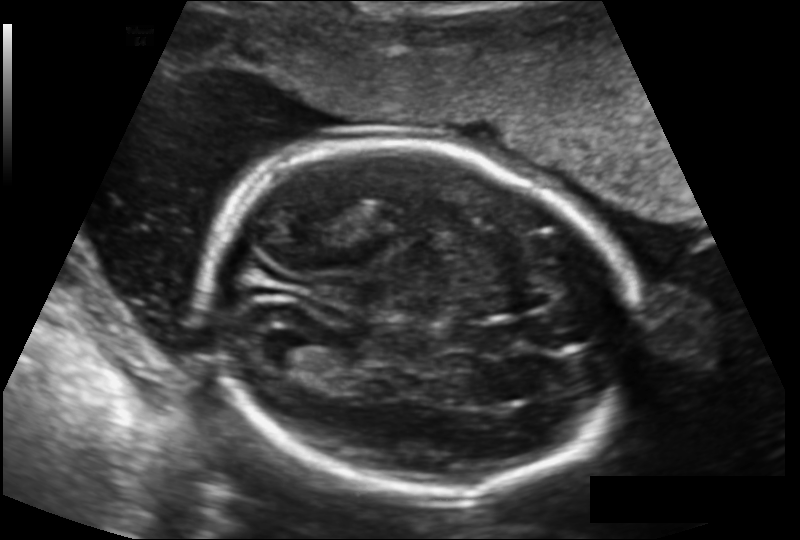
In this fetal head ultrasound, give bounding boxes for the head outline, cavum septum pellucidum (CSP), and lateral ventricle (LV), where visible. Image width: 114.2 mm.

Head: [204,141,634,495]
Lateral ventricle: [260,324,332,383]